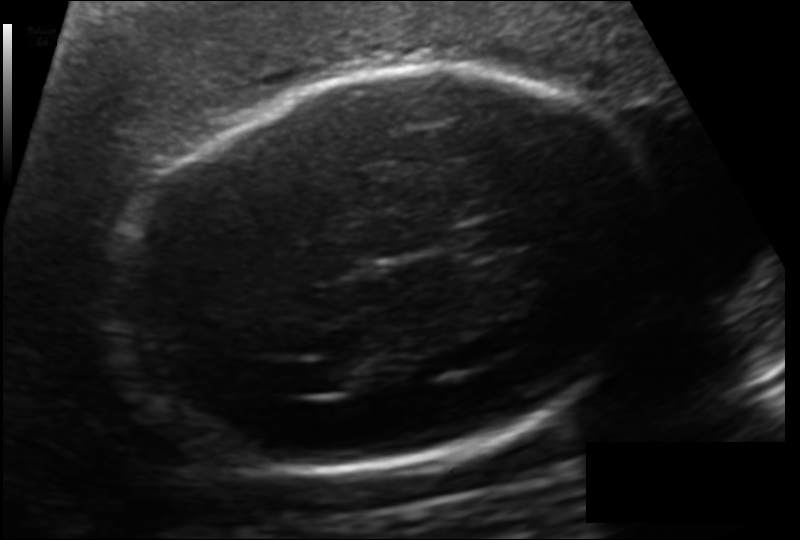
In this fetal head ultrasound, give bounding boxes for the head outline, cavum septum pellucidum (CSP), and lateral ventricle (LV), where visible. Image width: 120.9 mm.

Head: [110,69,657,471]
CSP: [450,209,527,264]
Lateral ventricle: [309,360,365,392]